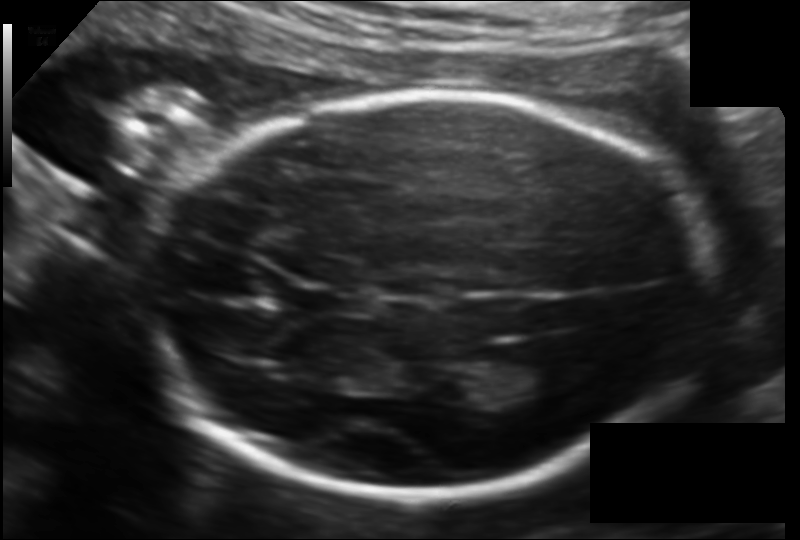
In this fetal head ultrasound, give bounding boxes for the head outline, cavum septum pellucidum (CSP), and lateral ventricle (LV), where visible. Image width: 103.8 mm.

Head: [149,96,711,493]
CSP: [288,283,348,318]
Lateral ventricle: [482,344,568,401]